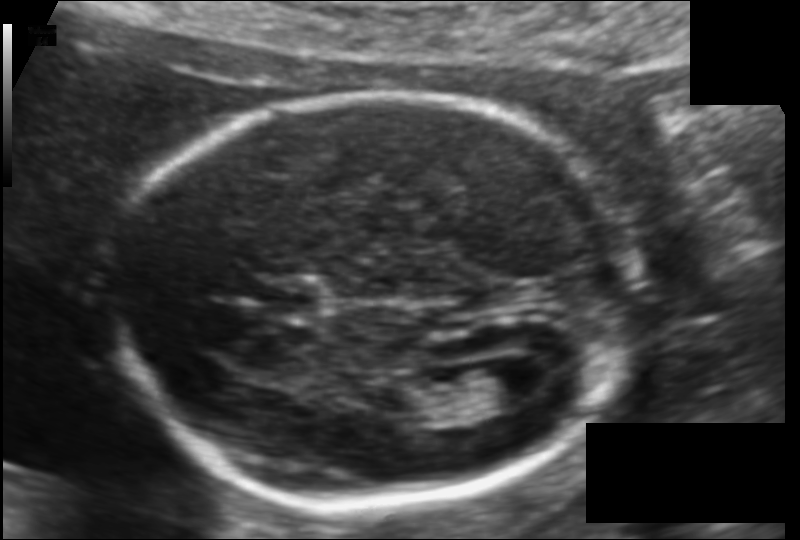
Fetal head ultrasound. Image width: 92.0 mm. Where is the lateral ventricle?

Lateral ventricle bounding box: [461,354,542,417]